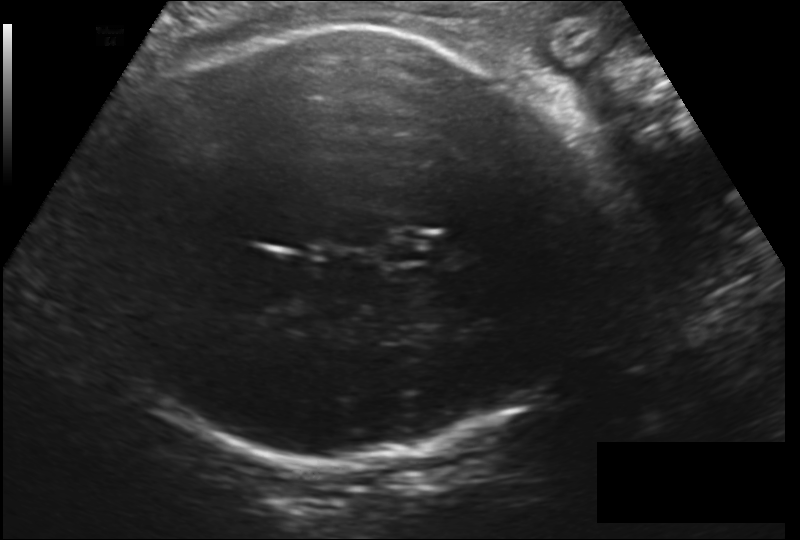
Fetal head ultrasound. Image width: 169.8 mm. Give [x1,y1,x2,y2] bounding boxes for each visible structure among: fetal head, CSP, LV.

Head: [93,27,609,466]